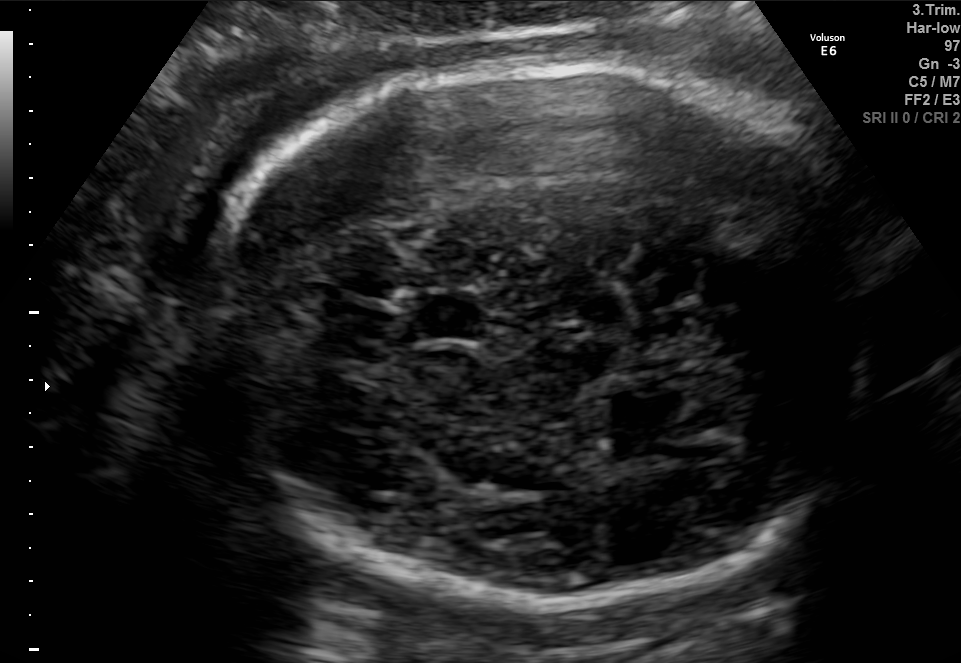
Which standard ultrasound plane is shown: fetal abdomen, fetal brain, fetal femur, fetal thorax, maternal cervix, or other? If it's fetal brain and one of the three standard brain planes (trans-thalamic, trans-cerebellum, trans-ventricular), name which.

Fetal brain (trans-thalamic plane)